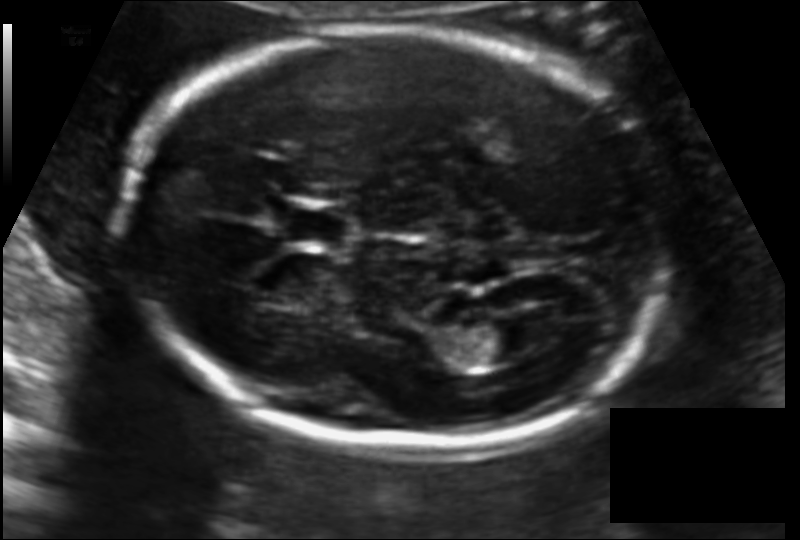
In this fetal head ultrasound, give bounding boxes for the head outline, cavum septum pellucidum (CSP), and lateral ventricle (LV), where visible. Image width: 95.2 mm.

Head: [123,28,673,447]
CSP: [275,200,355,252]
Lateral ventricle: [456,311,541,371]